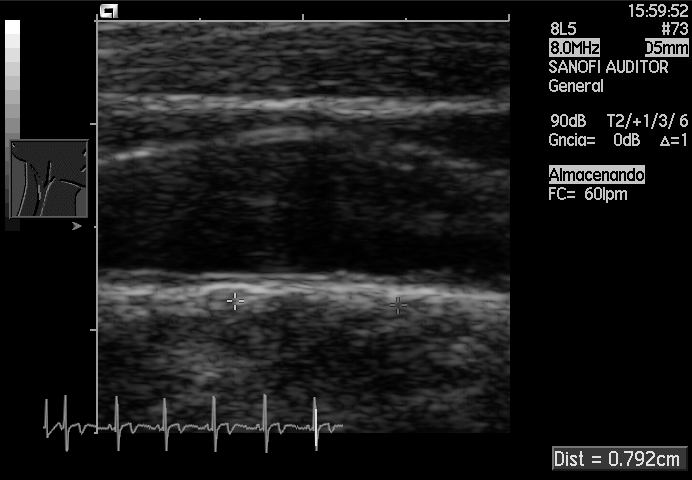
Which standard ultrasound plane is shown: fetal abdomen, fetal brain, fetal femur, fetal thorax, maternal cervix, or other? If it's fetal brain and one of the three standard brain planes (trans-thalamic, trans-cerebellum, trans-ventricular), name which.

Other